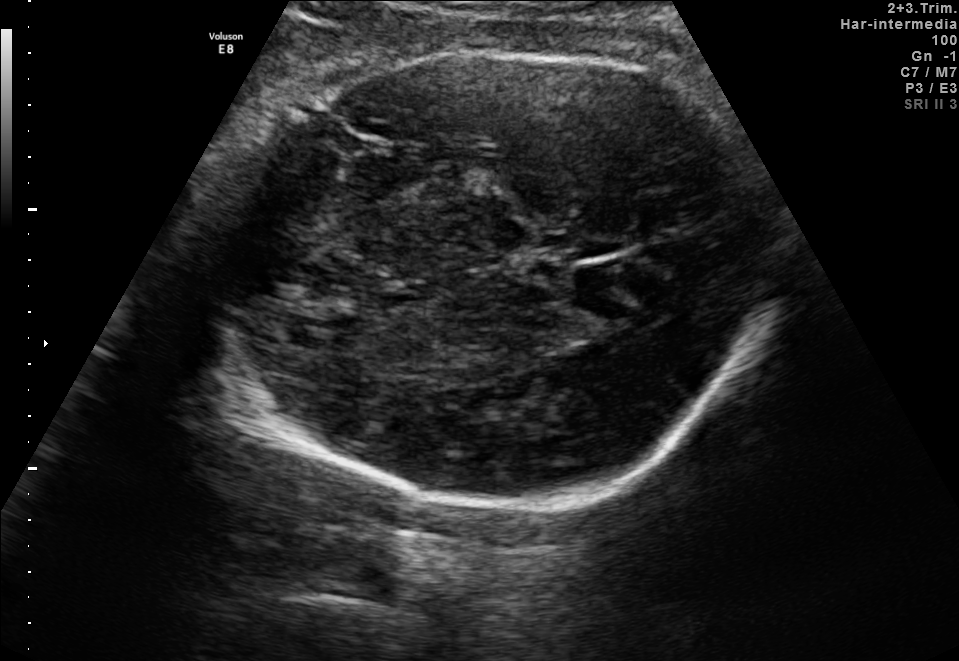
Fetal brain, trans-thalamic plane. Locate the fetal head.

Head: [206,44,779,519]